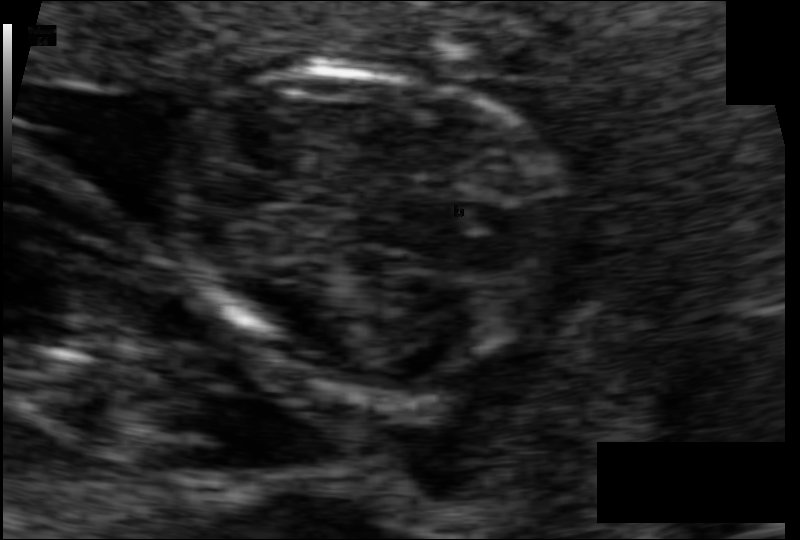
Fetal head ultrasound. Image width: 48.5 mm. Locate the fetal head.

Head: [166,64,567,373]